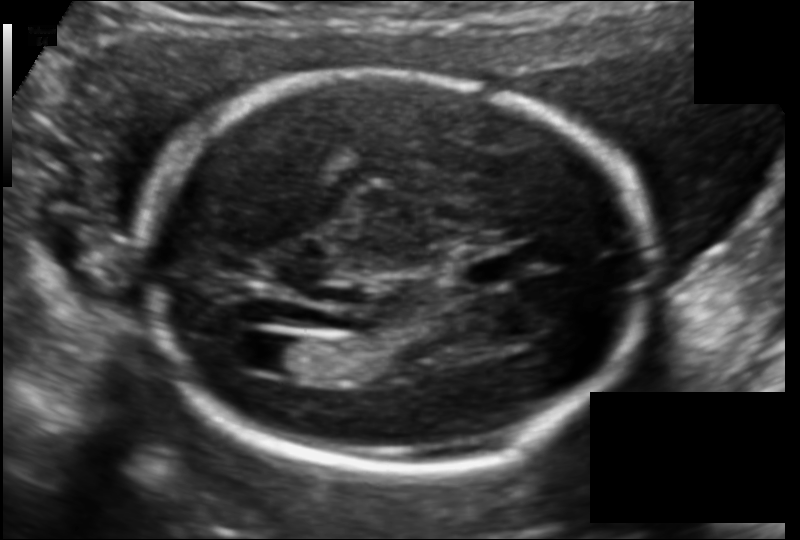
Fetal head ultrasound. Image width: 97.5 mm. Where is the cavum septum pellucidum?

CSP bounding box: [458,247,521,296]